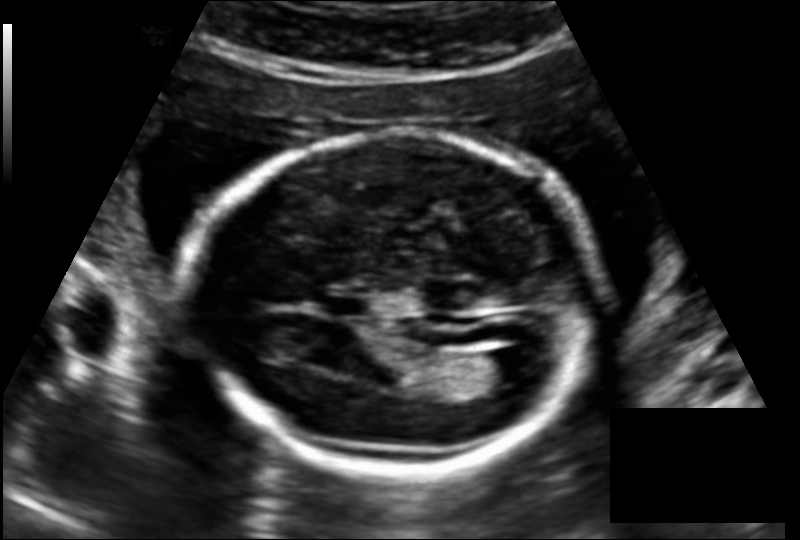
Measure the fetal head circumference shown in this ultrasound image. Image width: 115.9 mm.

Head circumference: 181.1 mm.